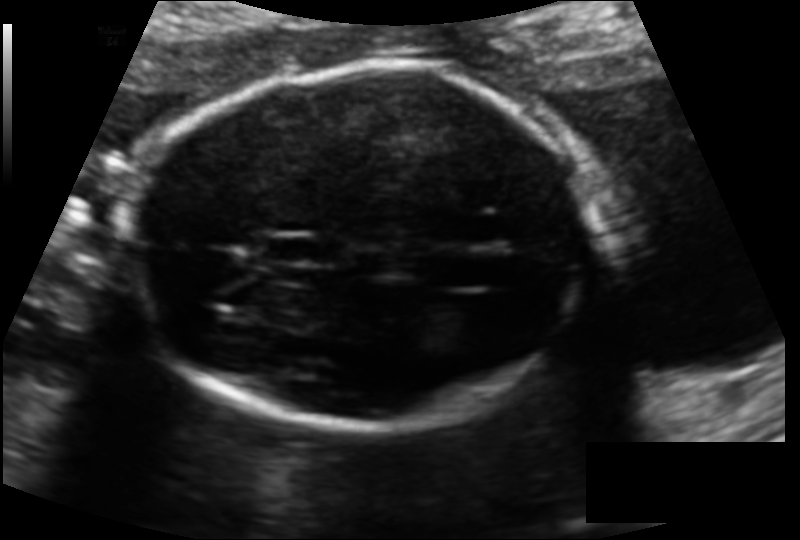
Measure the fetal head circumference shown in this ultrasound image. Image width: 101.0 mm.

Head circumference: 168.3 mm.